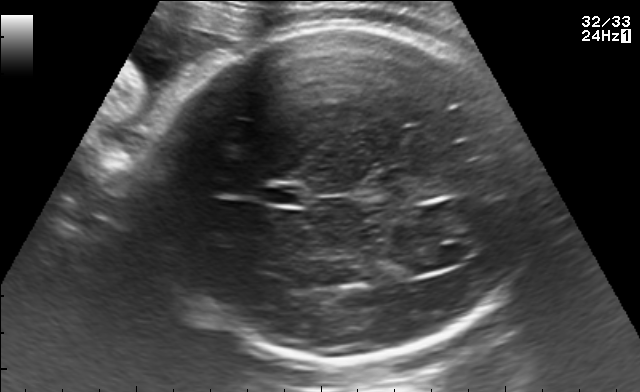
Fetal brain, trans-ventricular plane. Locate the cavum septum pellucidum.

CSP: [269,186,303,204]